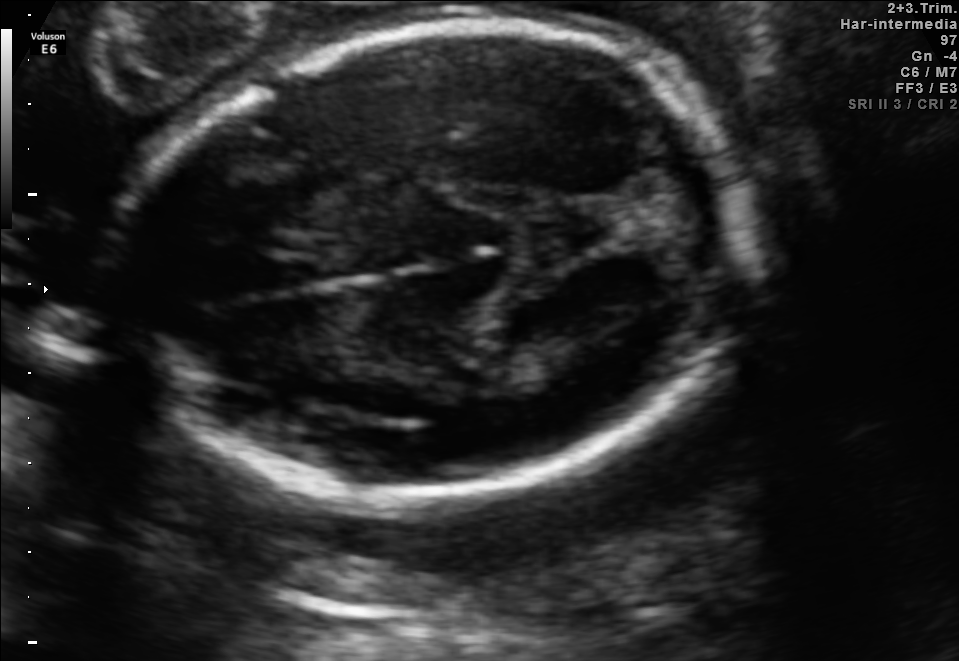
Classify this ultrasound image as one of these — fetal abdomen, fetal brain, fetal femur, fetal thorax, maternal cervix, or other. If it's fetal brain and one of the three standard brain planes (trans-thalamic, trans-cerebellum, trans-ventricular), name which.

Fetal brain (trans-thalamic plane)